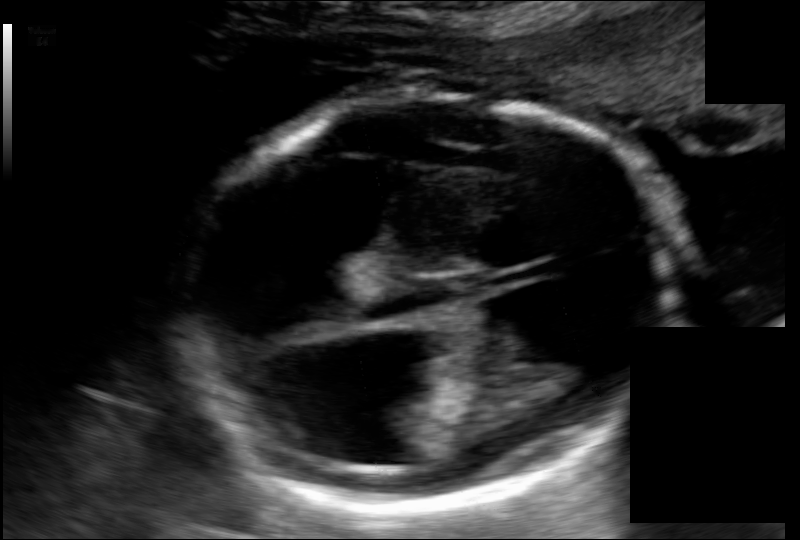
Estimate the fetal head circumference from this 2D ultrasound. Image width: 107.8 mm.

Head circumference: 196.9 mm.